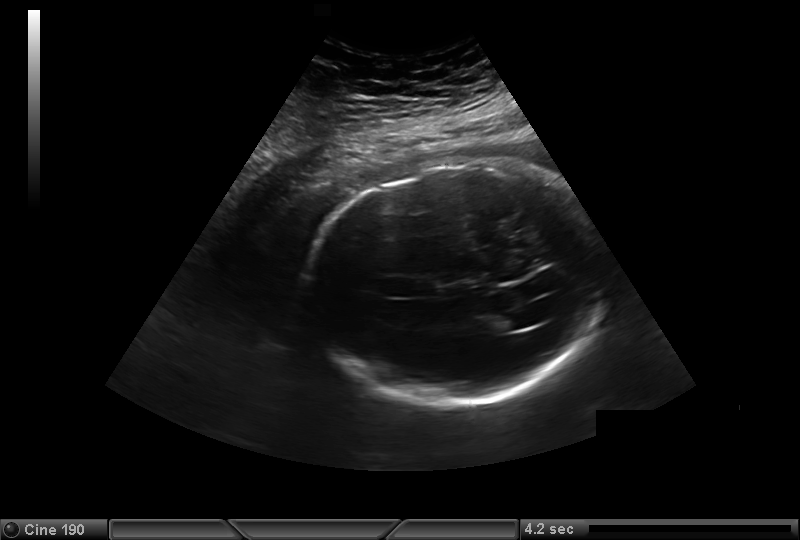
What is the fetal head circumference? Image width is 258.3 mm.

283.5 mm